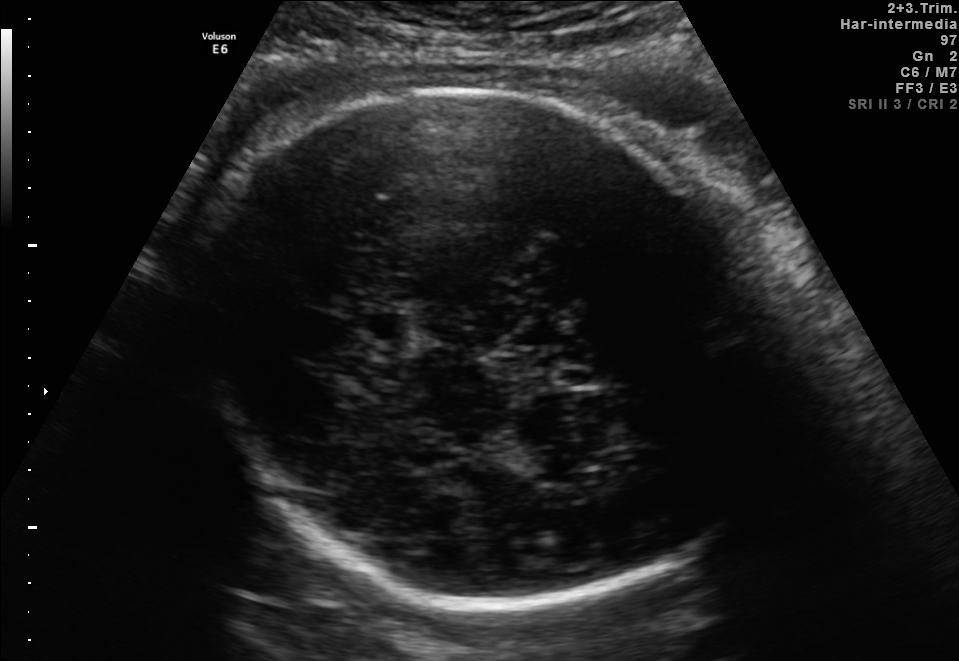
Fetal brain, trans-thalamic plane. Locate the cavum septum pellucidum.

CSP: [349,303,411,348]